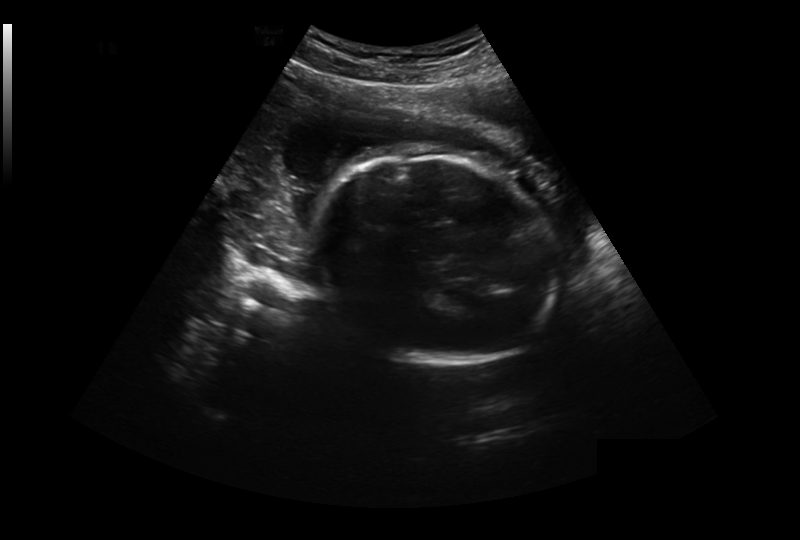
From this fetal ultrasound, estimate the head circumference (image width 261.2 mm).

Head circumference: 241.7 mm.